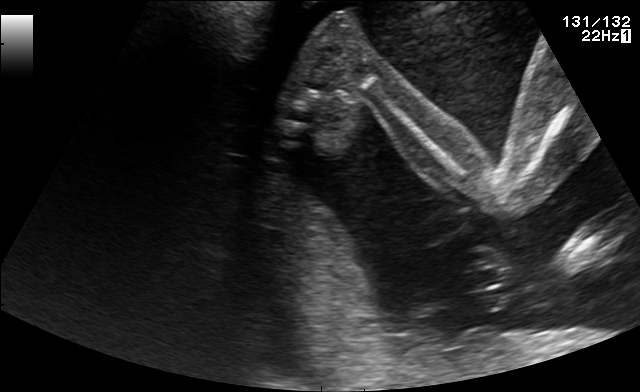
This is a 2D ultrasound frame. Does it show fetal abdomen, fetal brain, fetal femur, fetal thorax, maternal cervix, or other? If it's fetal brain and one of the three standard brain planes (trans-thalamic, trans-cerebellum, trans-ventricular), name which.

Fetal femur